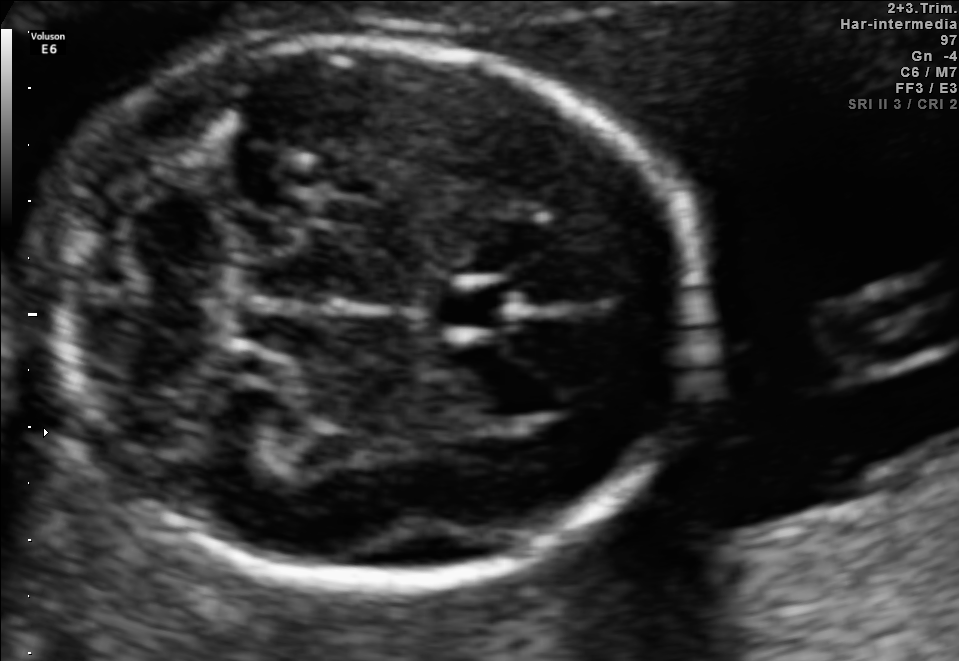
In this fetal brain, trans-cerebellum plane, give bounding boxes for the head outline, cavum septum pellucidum (CSP), and lateral ventricle (LV), where visible.

Head: [38,39,701,588]
CSP: [437,282,515,333]